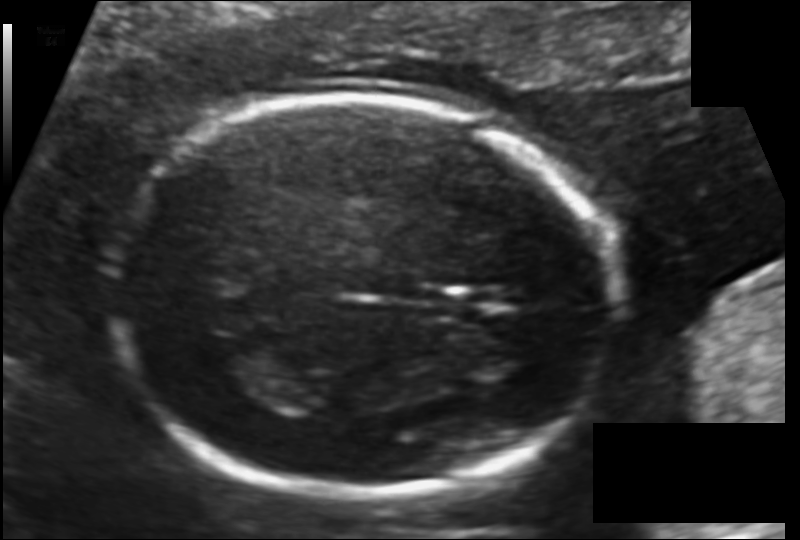
Fetal head ultrasound. Image width: 92.9 mm. Locate the fetal head and, if visible, the cavum septum pellucidum (CSP) and lateral ventricle (LV). Give bounding boxes as [x1,y1,x2,y2].

Head: [107,96,616,494]